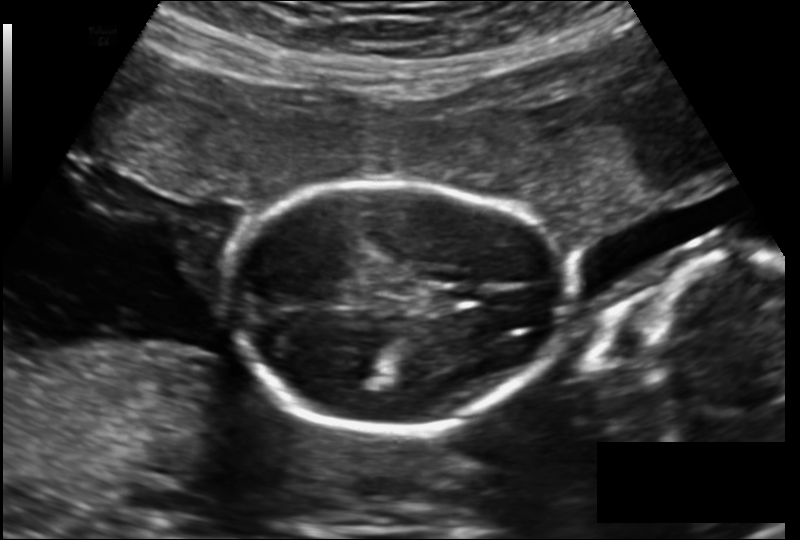
What is the fetal head circumference? Image width is 125.7 mm.

152.4 mm